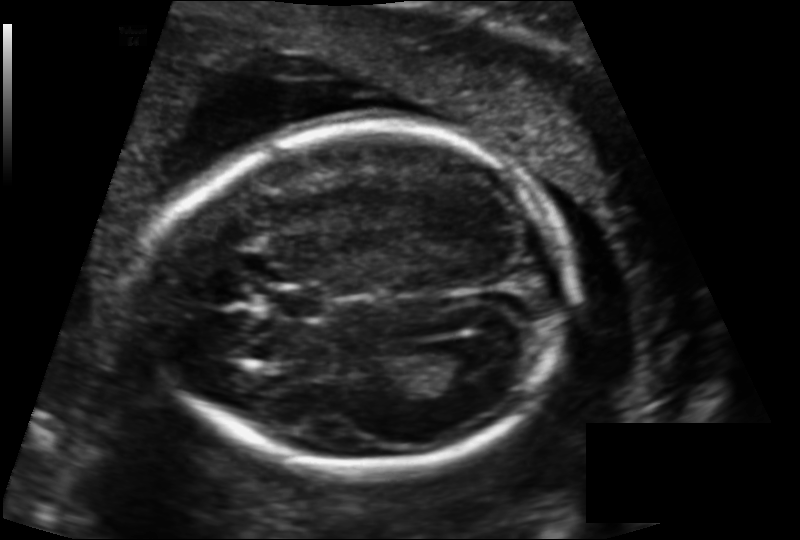
What is the fetal head circumference? Image width is 109.5 mm.

168.4 mm